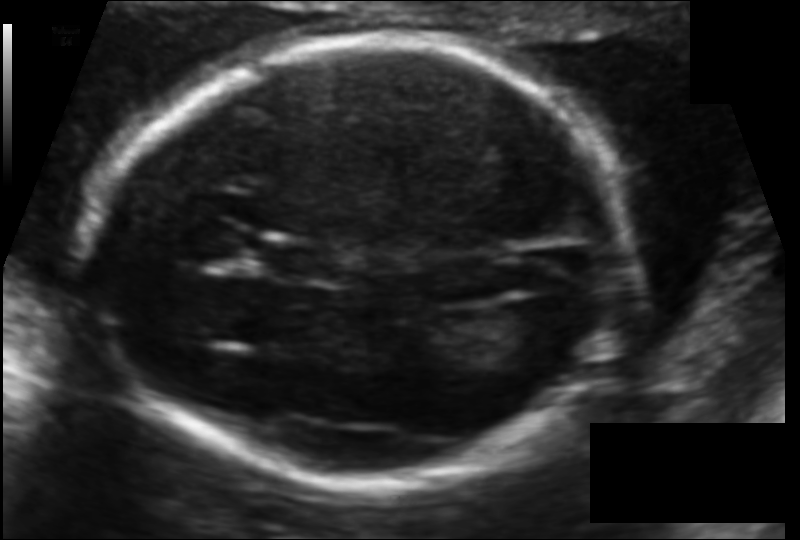
In this fetal head ultrasound, give the bounding box of the cavum septum pellucidum. Image width: 85.1 mm.

[267,244,331,281]